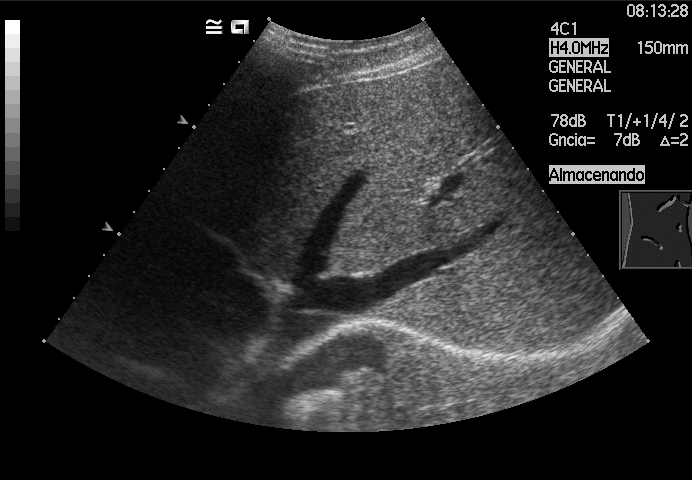
Identify the standard plane in this ultrasound image: fetal abdomen, fetal brain, fetal femur, fetal thorax, maternal cervix, or other. If it's fetal brain and one of the three standard brain planes (trans-thalamic, trans-cerebellum, trans-ventricular), name which.

Other